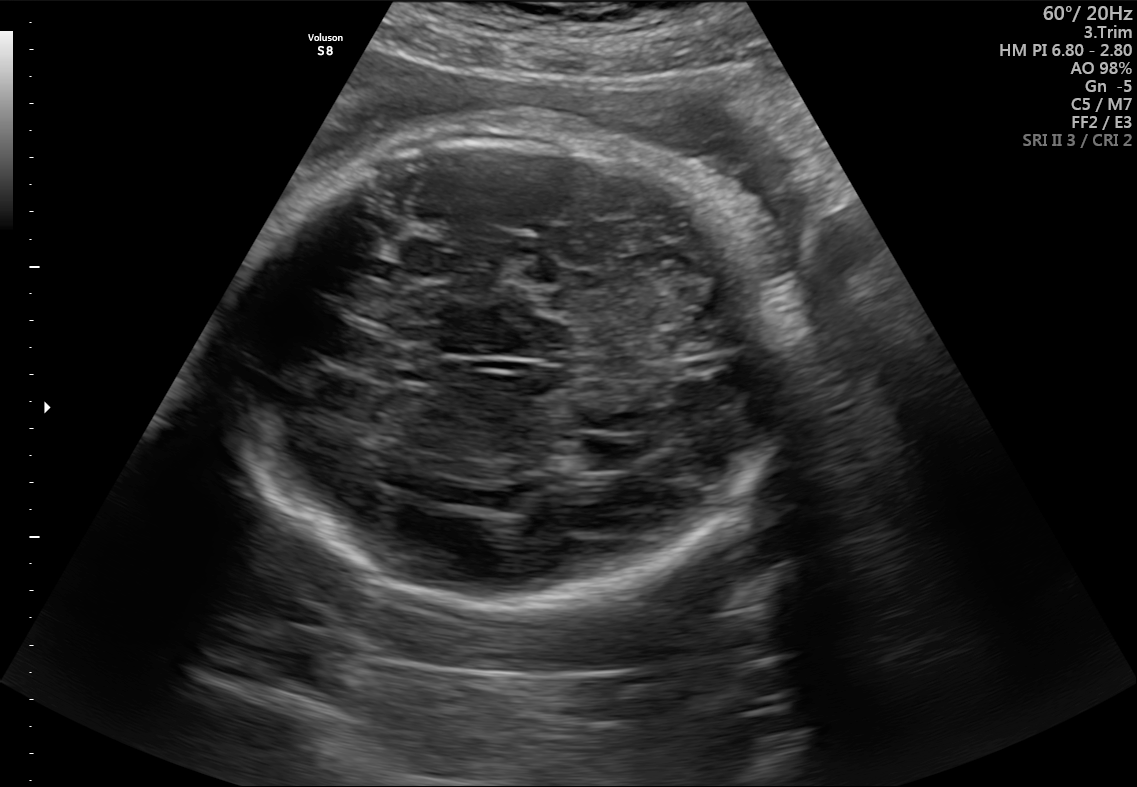
In this fetal brain, trans-thalamic plane, give the bounding box of the fetal head.

[221,130,798,605]